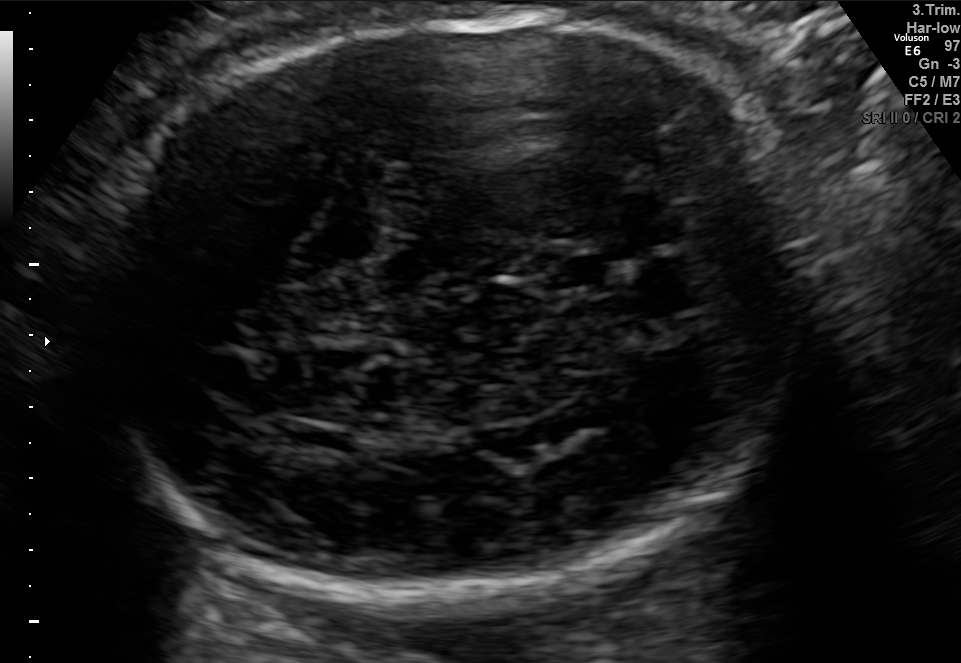
This is a 2D ultrasound frame. Does it show fetal abdomen, fetal brain, fetal femur, fetal thorax, maternal cervix, or other? If it's fetal brain and one of the three standard brain planes (trans-thalamic, trans-cerebellum, trans-ventricular), name which.

Fetal brain (trans-thalamic plane)